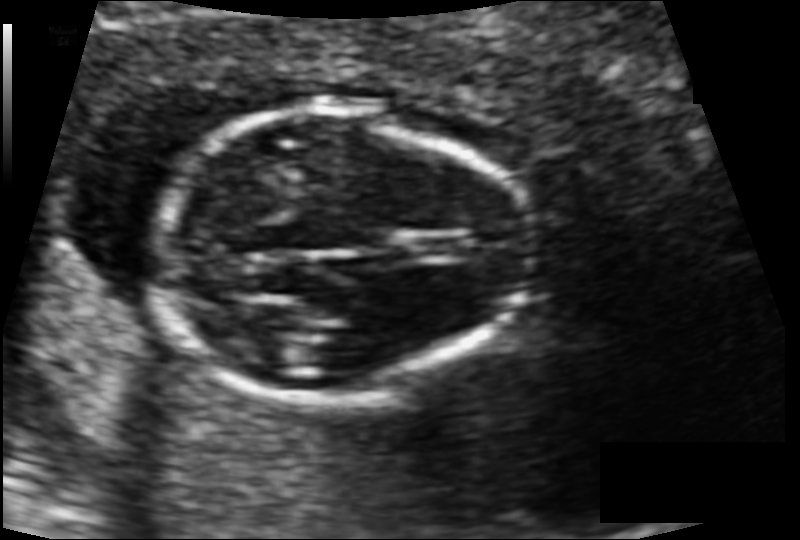
In this fetal head ultrasound, give the bounding box of the fetal head. Image width: 71.4 mm.

[152,101,536,399]